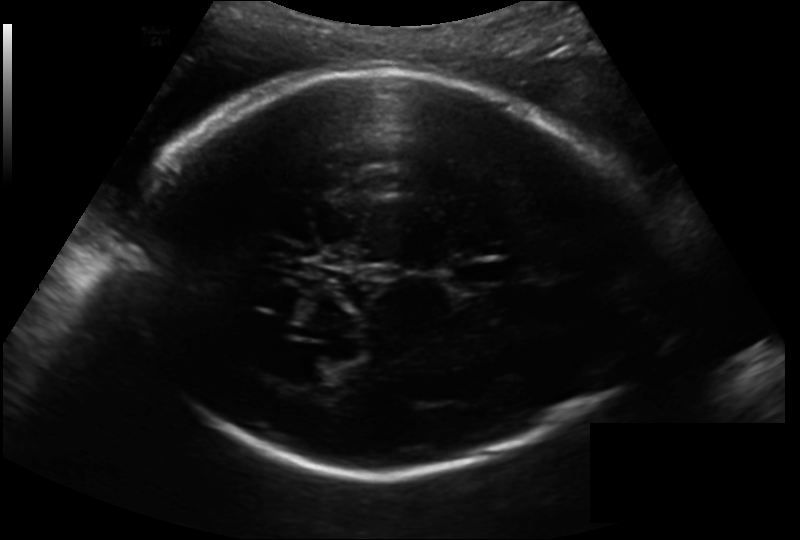
Estimate the fetal head circumference from this 2D ultrasound. Image width: 154.5 mm.

Head circumference: 280.6 mm.